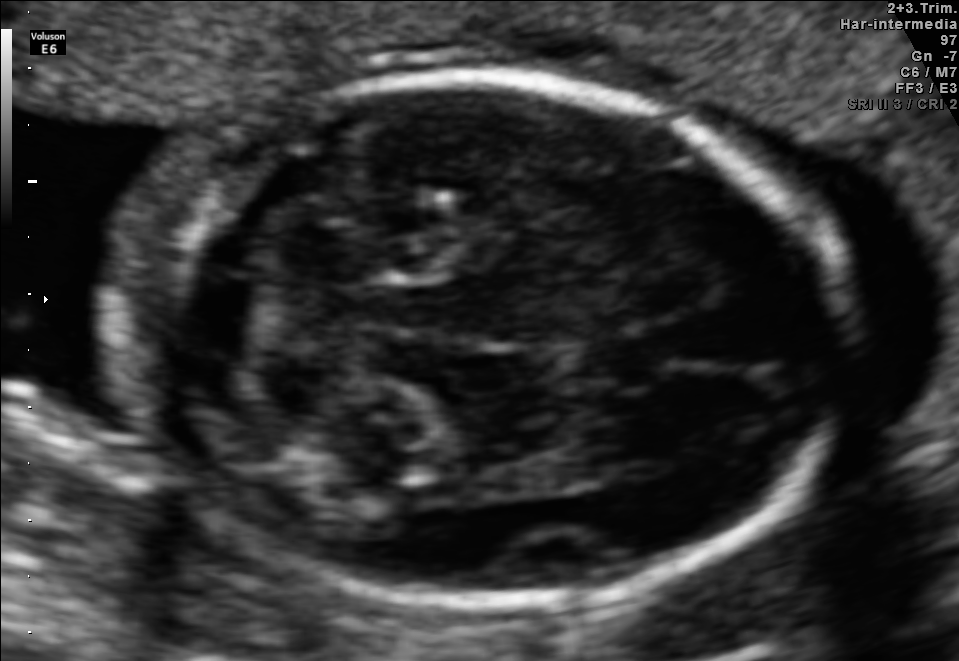
Fetal brain, trans-cerebellum plane. Where is the cavum septum pellucidum?

CSP bounding box: [573,326,665,390]